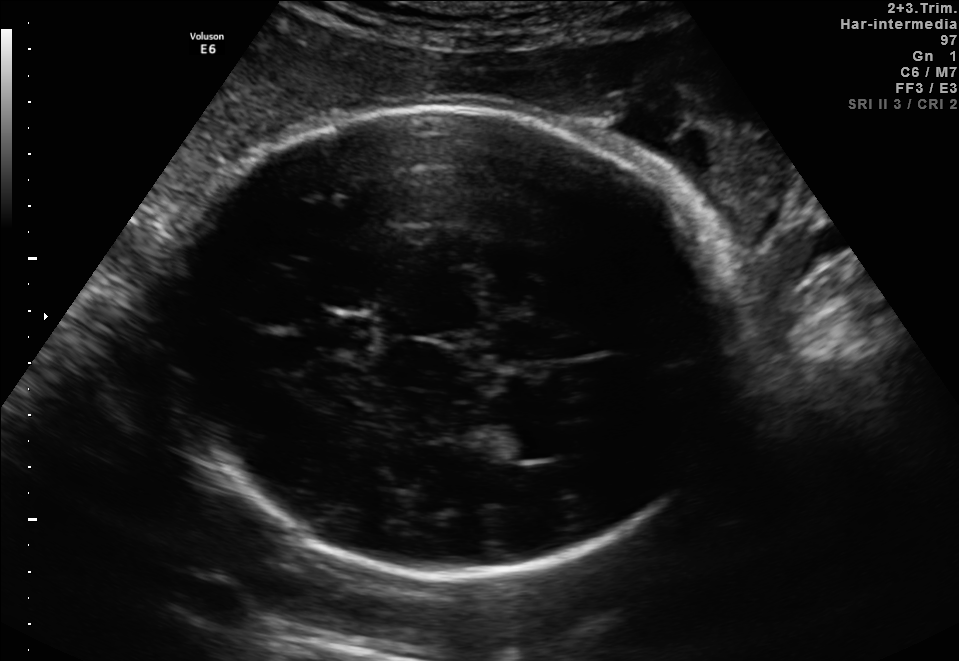
Fetal brain, trans-thalamic plane. Give [x1,y1,x2,y2] bounding boxes for each visible structure among: fetal head, CSP, LV.

Head: [159,101,738,576]
CSP: [315,314,374,349]
Lateral ventricle: [471,416,571,465]